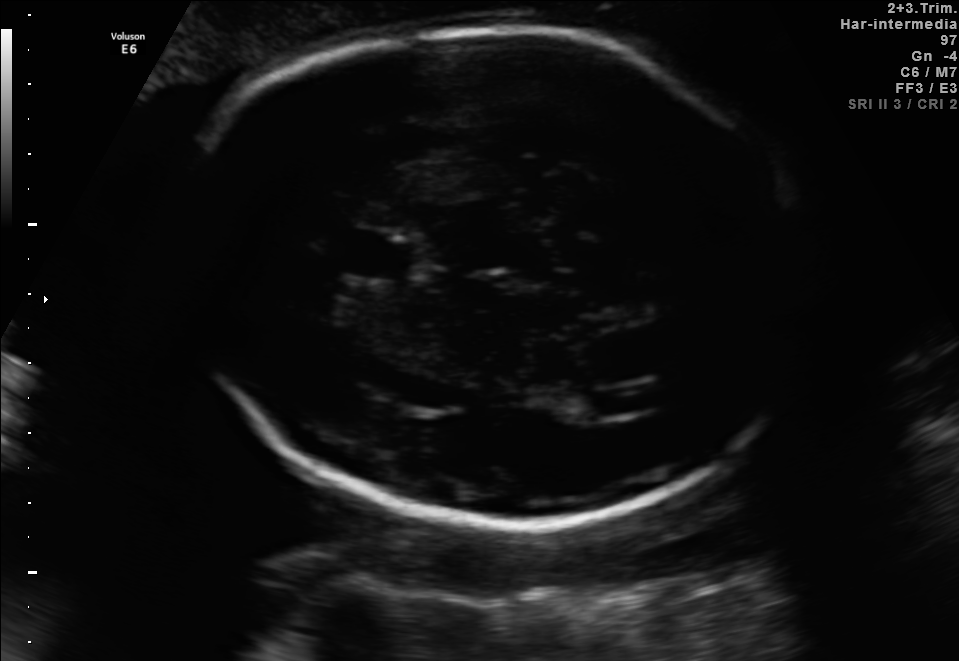
Which standard ultrasound plane is shown: fetal abdomen, fetal brain, fetal femur, fetal thorax, maternal cervix, or other? If it's fetal brain and one of the three standard brain planes (trans-thalamic, trans-cerebellum, trans-ventricular), name which.

Fetal brain (trans-ventricular plane)